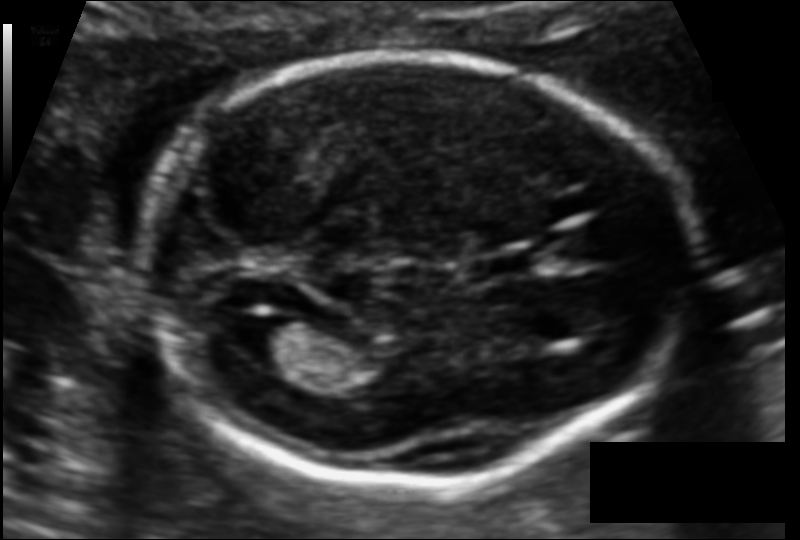
From this fetal ultrasound, estimate the head circumference (image width 85.1 mm).

Head circumference: 168.9 mm.